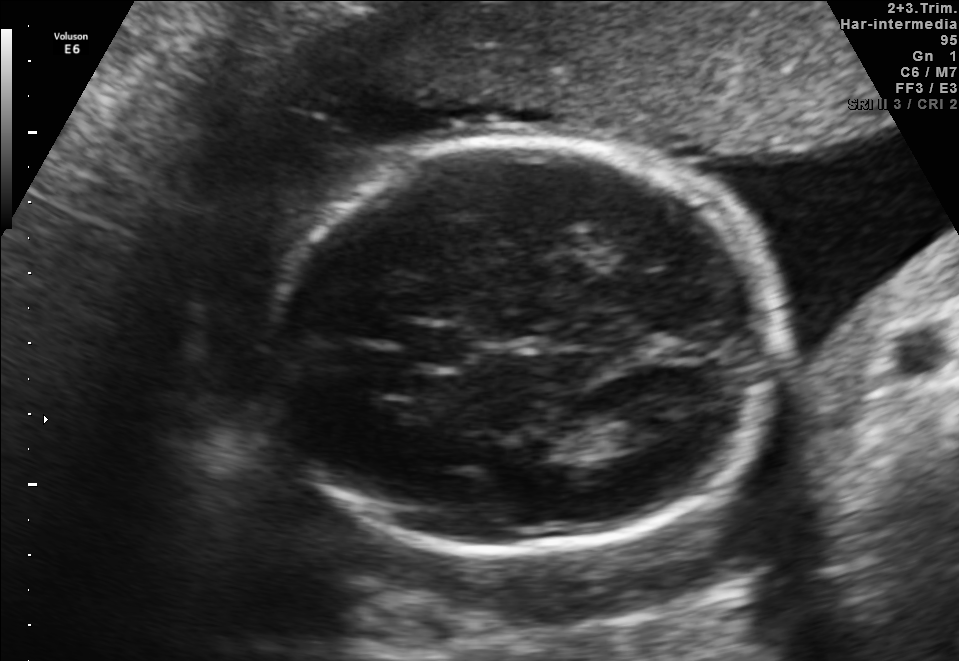
In this fetal brain, trans-thalamic plane, give bounding boxes for the head outline, cavum septum pellucidum (CSP), and lateral ventricle (LV), where visible.

Head: [260,141,783,552]
CSP: [404,324,464,368]
Lateral ventricle: [606,404,678,454]